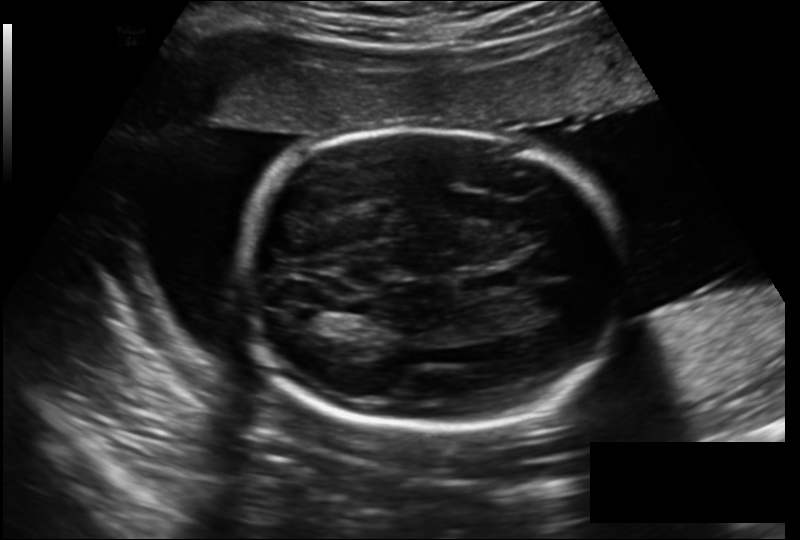
Fetal head ultrasound. Image width: 164.7 mm. Locate the fetal head and, if visible, the cavum septum pellucidum (CSP) and lateral ventricle (LV). Give bounding boxes as [x1,y1,x2,y2].

Head: [239,128,626,430]
CSP: [458,270,513,295]
Lateral ventricle: [283,305,323,332]